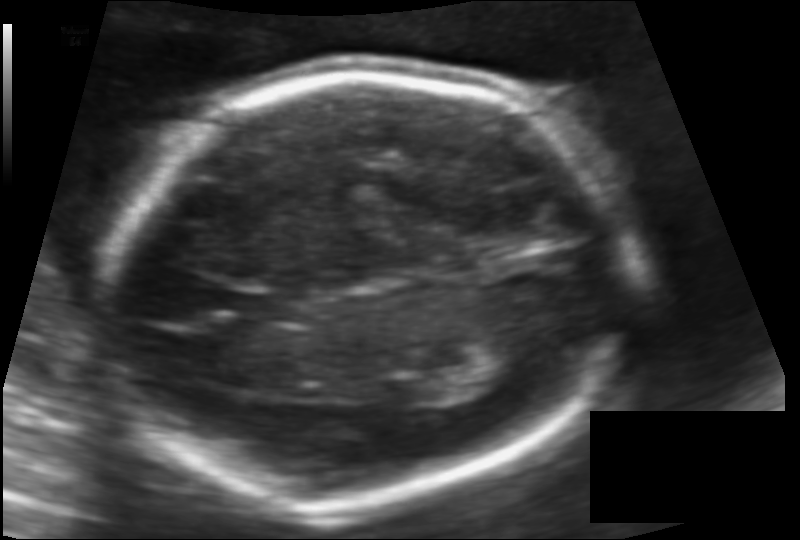
Fetal head ultrasound. Image width: 93.5 mm. Locate the fetal head.

Head: [101,74,624,498]